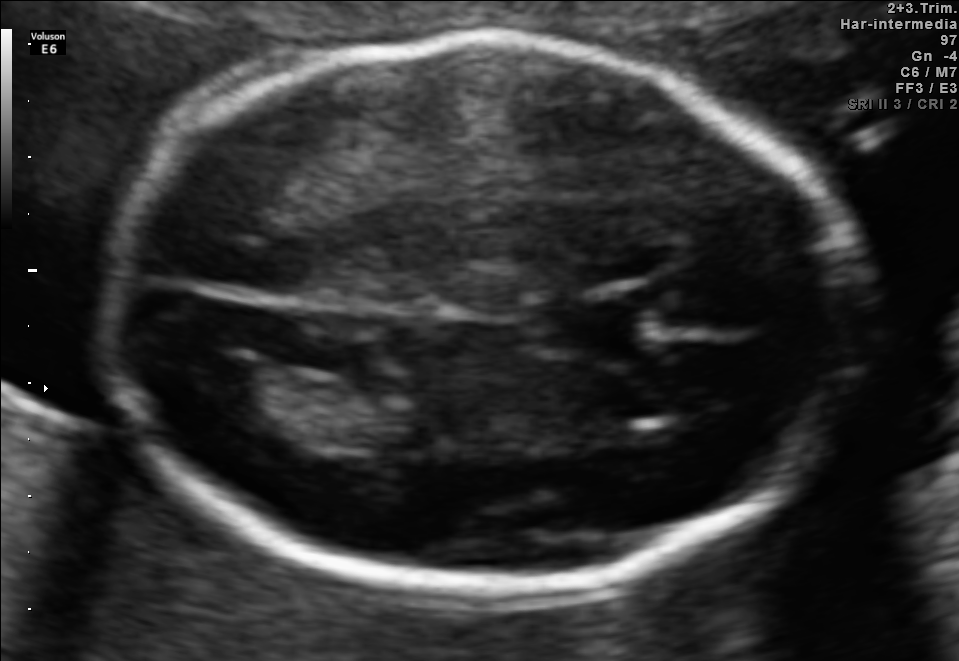
This is a 2D ultrasound frame. Does it show fetal abdomen, fetal brain, fetal femur, fetal thorax, maternal cervix, or other? If it's fetal brain and one of the three standard brain planes (trans-thalamic, trans-cerebellum, trans-ventricular), name which.

Fetal brain (trans-ventricular plane)